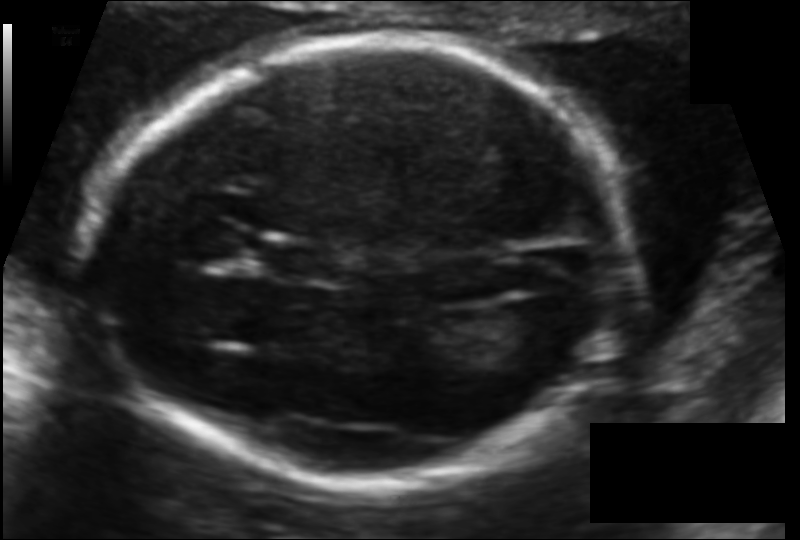
Fetal head ultrasound. Image width: 85.1 mm. Locate the fetal head and, if visible, the cavum septum pellucidum (CSP) and lateral ventricle (LV). Give bounding boxes as [x1,y1,x2,y2].

Head: [89,39,629,484]
CSP: [267,244,331,281]